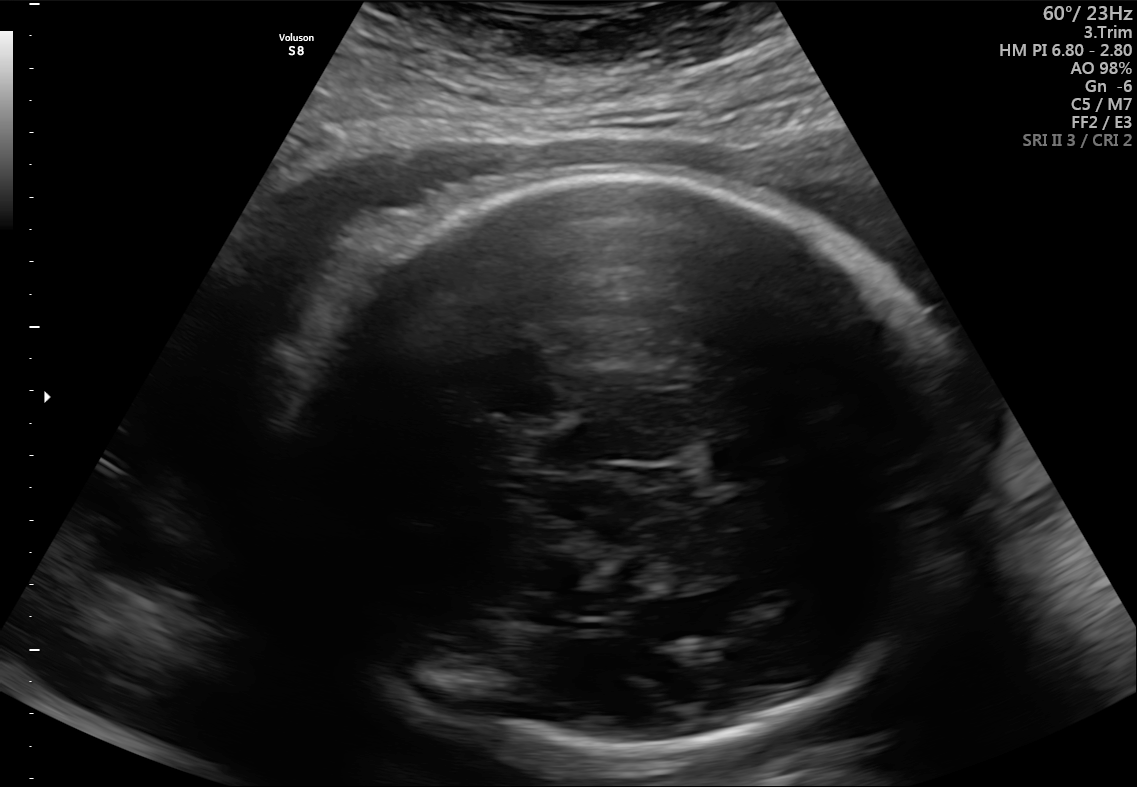
Fetal brain, trans-thalamic plane. Where is the fetal head?

Head bounding box: [299,173,969,757]